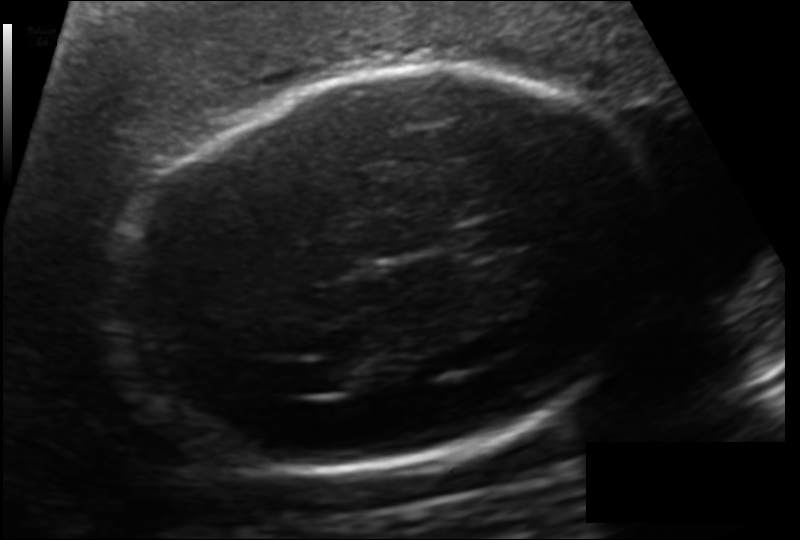
Fetal head ultrasound. Image width: 120.9 mm. Where is the fetal head?

Head bounding box: [110,69,657,471]